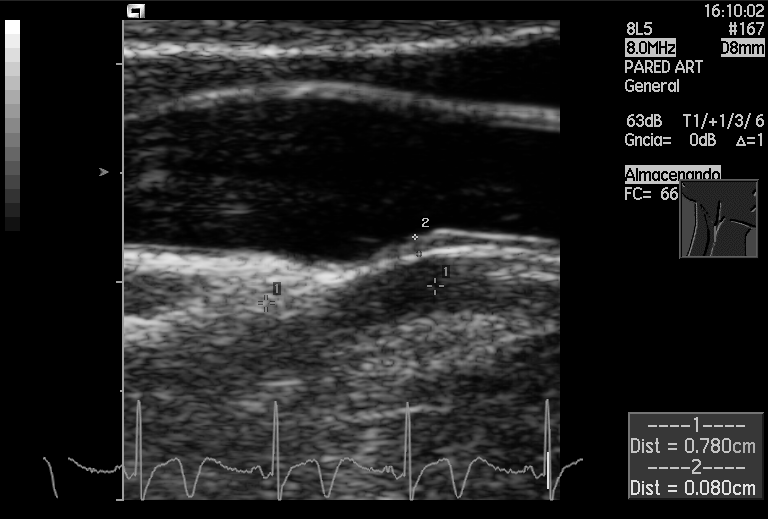
This is a 2D ultrasound frame. Does it show fetal abdomen, fetal brain, fetal femur, fetal thorax, maternal cervix, or other? If it's fetal brain and one of the three standard brain planes (trans-thalamic, trans-cerebellum, trans-ventricular), name which.

Other